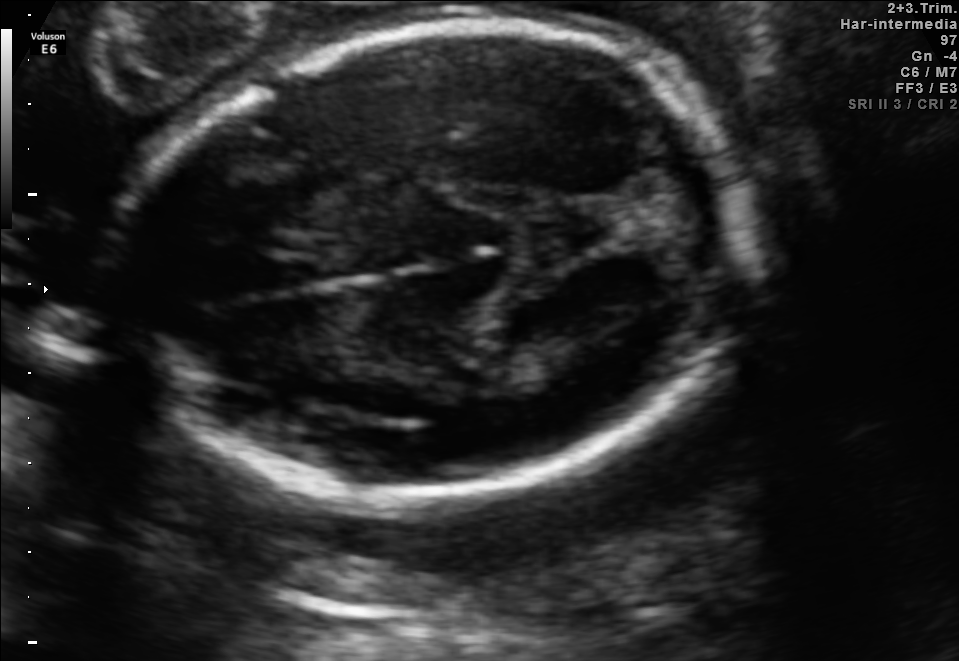
Fetal brain, trans-thalamic plane. Locate the fetal head and, if visible, the cavum septum pellucidum (CSP) and lateral ventricle (LV). Give bounding boxes as [x1,y1,x2,y2].

Head: [122,26,747,511]